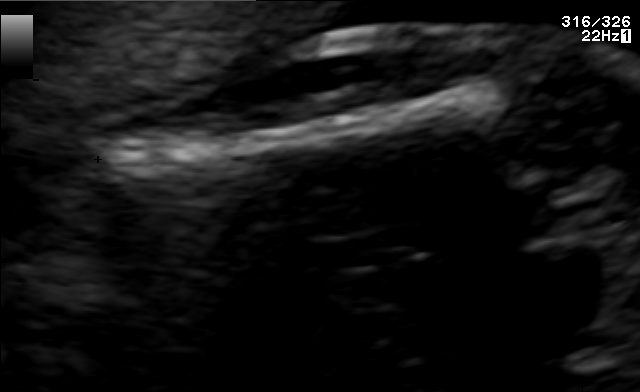
Identify the standard plane in this ultrasound image: fetal abdomen, fetal brain, fetal femur, fetal thorax, maternal cervix, or other. If it's fetal brain and one of the three standard brain planes (trans-thalamic, trans-cerebellum, trans-ventricular), name which.

Fetal femur